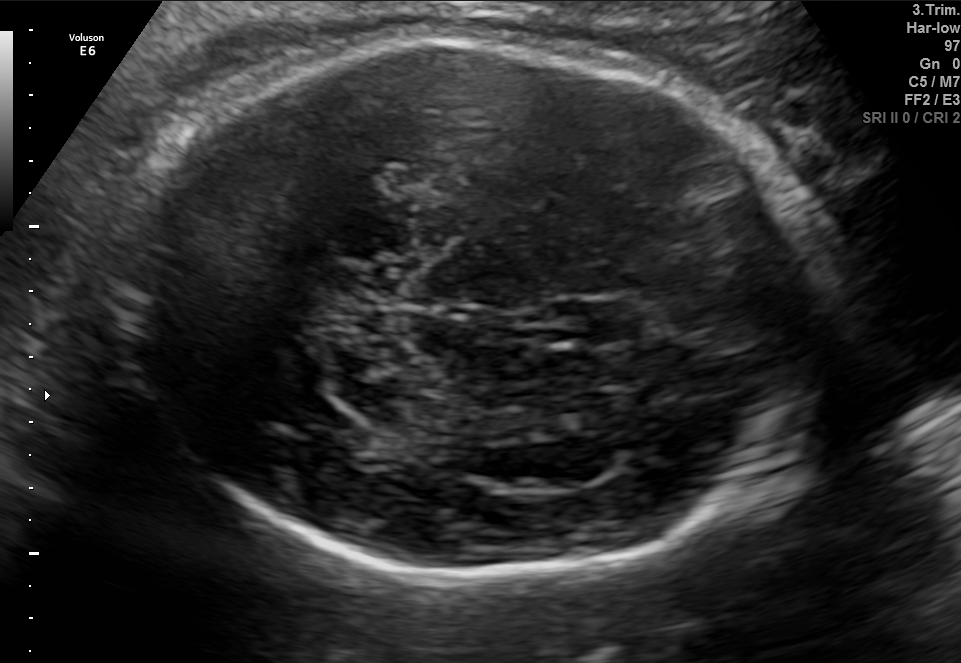
In this fetal brain, trans-thalamic plane, give the bounding box of the fetal head.

[116,40,845,575]